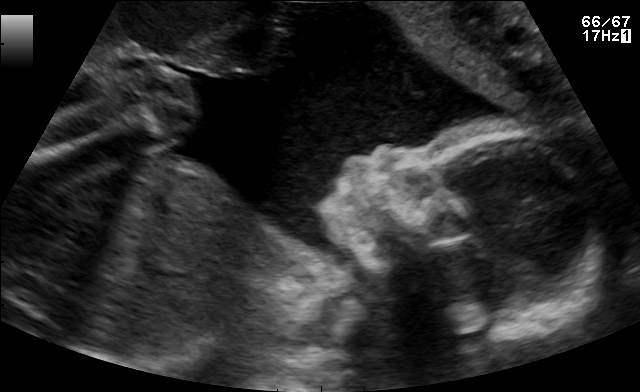
Identify the standard plane in this ultrasound image: fetal abdomen, fetal brain, fetal femur, fetal thorax, maternal cervix, or other. If it's fetal brain and one of the three standard brain planes (trans-thalamic, trans-cerebellum, trans-ventricular), name which.

Other